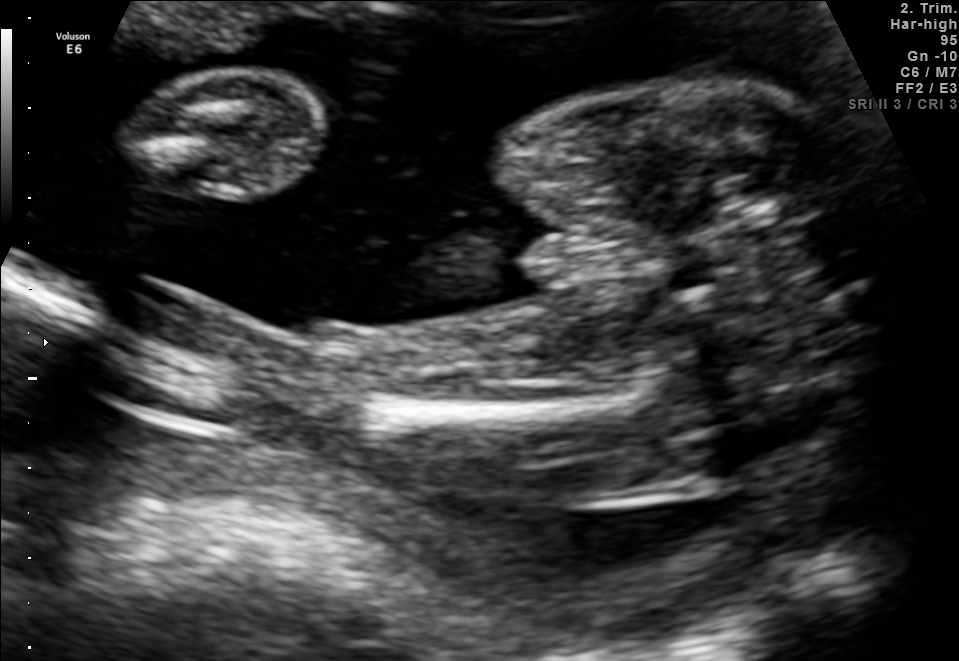
Classify this ultrasound image as one of these — fetal abdomen, fetal brain, fetal femur, fetal thorax, maternal cervix, or other. If it's fetal brain and one of the three standard brain planes (trans-thalamic, trans-cerebellum, trans-ventricular), name which.

Fetal femur